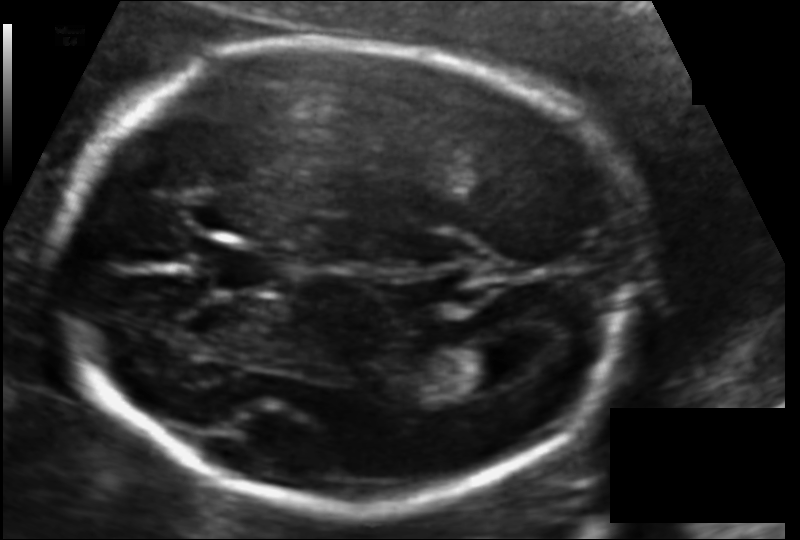
Fetal head ultrasound. Image width: 92.7 mm. Locate the lateral ventricle.

Lateral ventricle: [447,335,534,397]